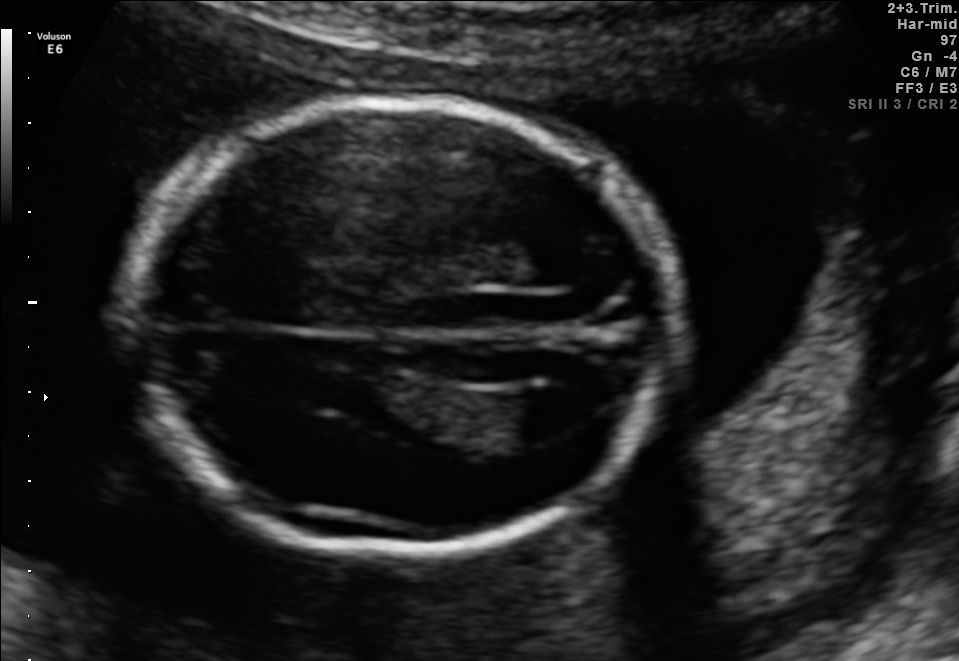
Fetal brain, trans-ventricular plane. Where is the fetal head?

Head bounding box: [106,90,699,569]